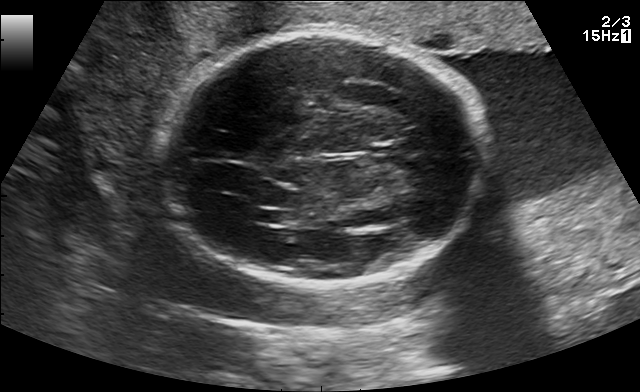
Fetal brain, trans-thalamic plane. Where is the lateral ventricle?

Lateral ventricle bounding box: [256,209,295,225]